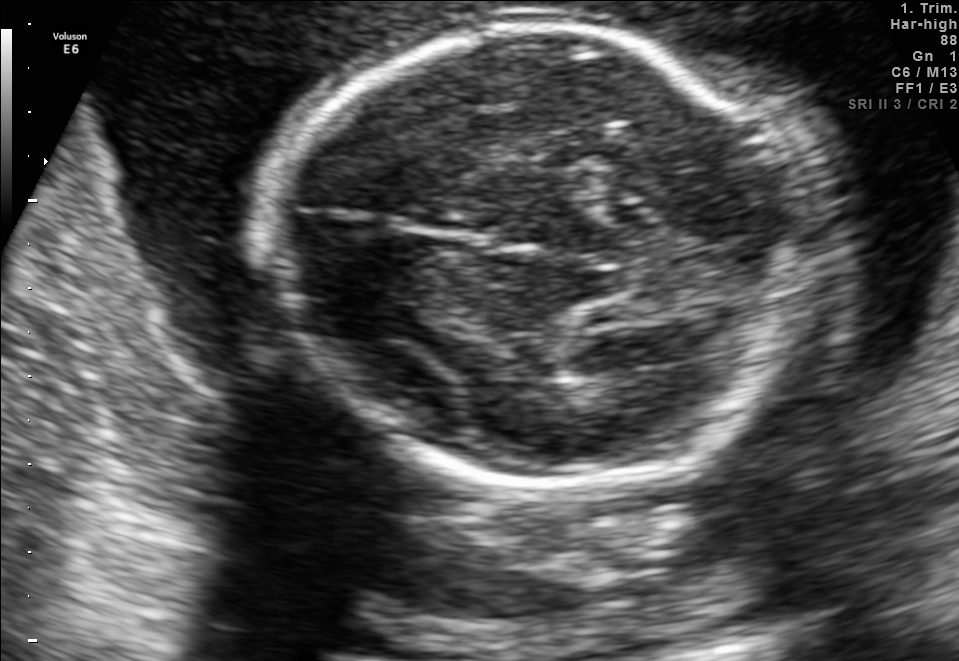
Fetal brain, trans-thalamic plane. Locate the fetal head.

Head: [260,21,813,494]